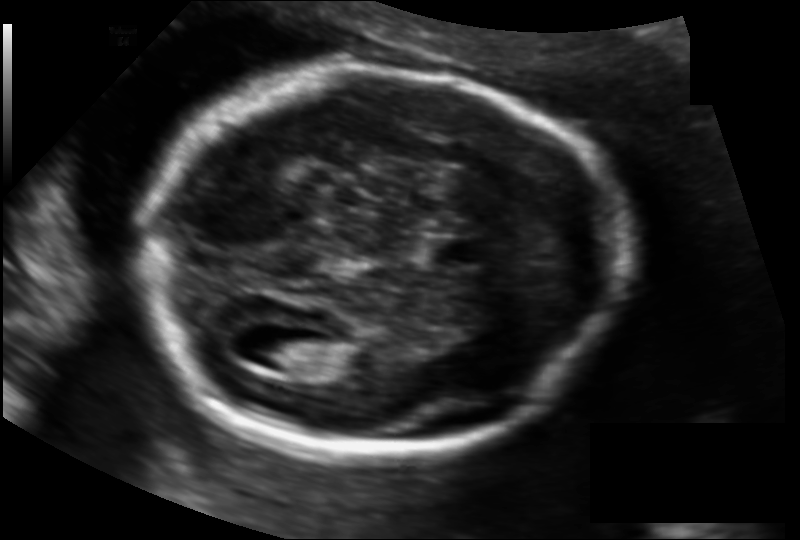
From this fetal ultrasound, estimate the head circumference (image width 102.3 mm).

Head circumference: 175.9 mm.